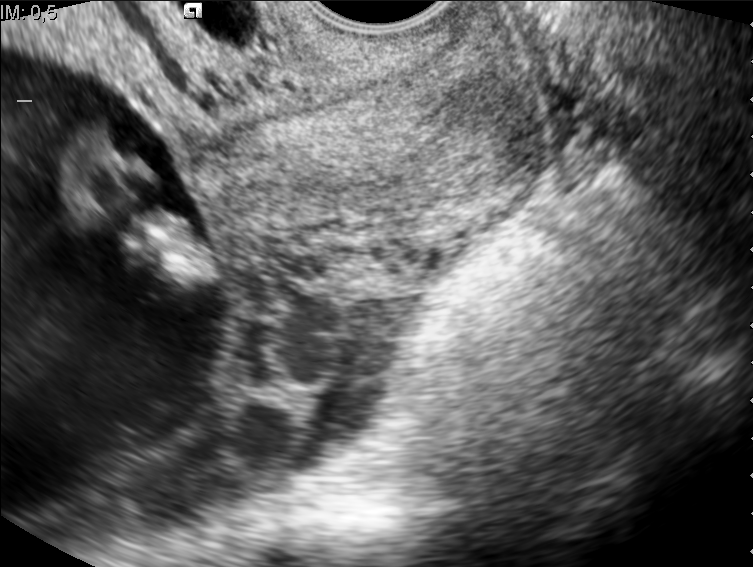
Classify this ultrasound image as one of these — fetal abdomen, fetal brain, fetal femur, fetal thorax, maternal cervix, or other. If it's fetal brain and one of the three standard brain planes (trans-thalamic, trans-cerebellum, trans-ventricular), name which.

Maternal cervix